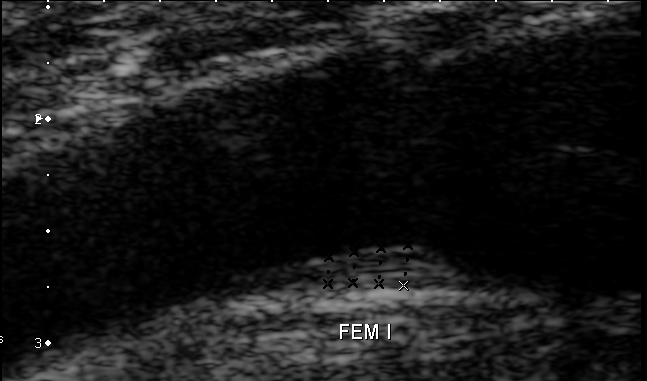
This is a 2D ultrasound frame. Does it show fetal abdomen, fetal brain, fetal femur, fetal thorax, maternal cervix, or other? If it's fetal brain and one of the three standard brain planes (trans-thalamic, trans-cerebellum, trans-ventricular), name which.

Other